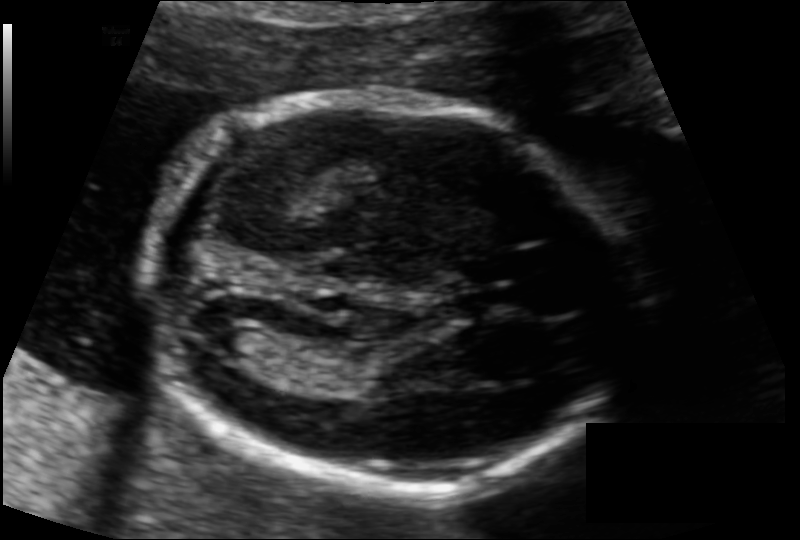
Fetal head ultrasound. Image width: 86.5 mm. Locate the fetal head.

Head: [148,96,631,489]